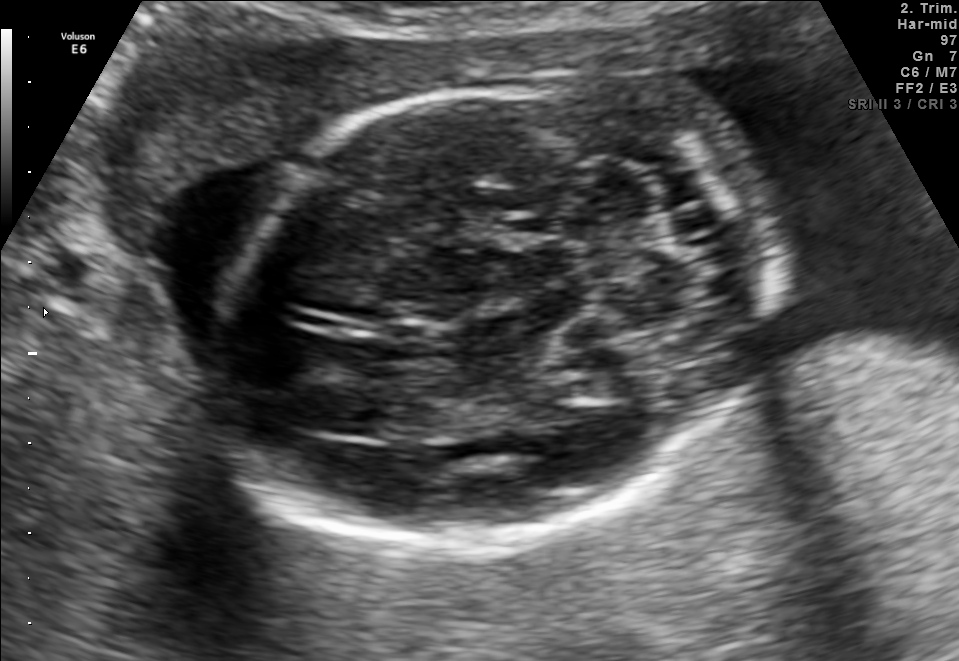
Which standard ultrasound plane is shown: fetal abdomen, fetal brain, fetal femur, fetal thorax, maternal cervix, or other? If it's fetal brain and one of the three standard brain planes (trans-thalamic, trans-cerebellum, trans-ventricular), name which.

Fetal brain (trans-cerebellum plane)